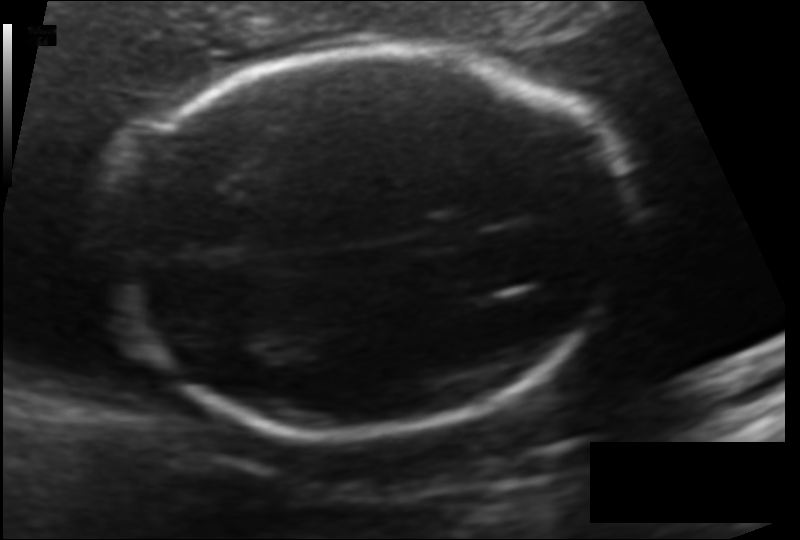
Measure the fetal head circumference shown in this ultrasound image. Image width: 97.8 mm.

Head circumference: 178.7 mm.